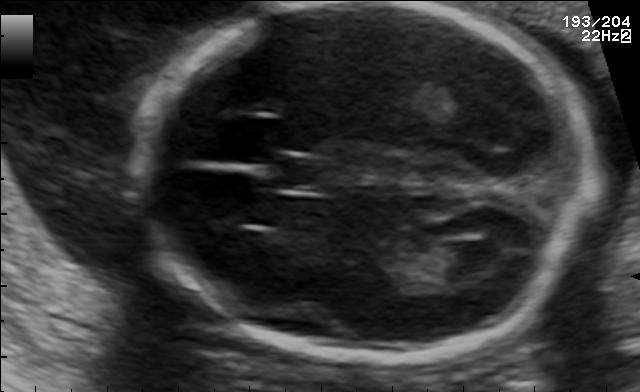
Fetal brain, trans-ventricular plane. Locate the cavum septum pellucidum.

CSP: [273,154,335,195]